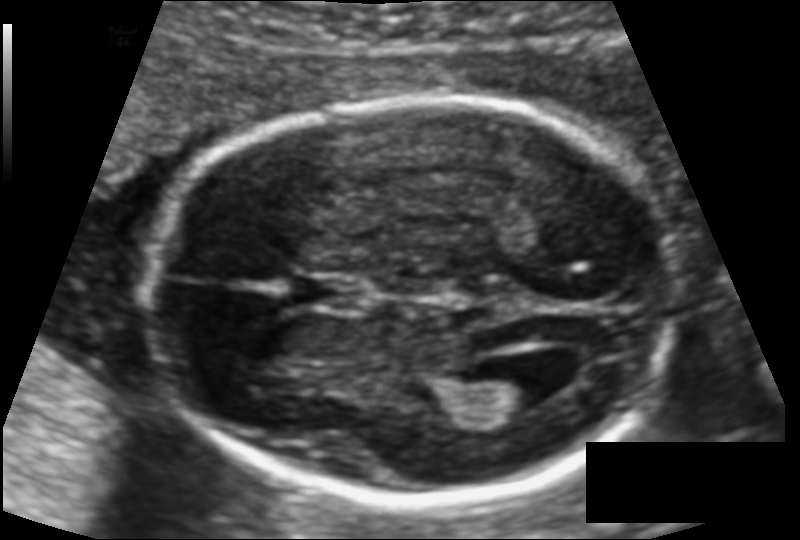
In this fetal head ultrasound, give bounding boxes for the head outline, cavum septum pellucidum (CSP), and lateral ventricle (LV), where visible. Image width: 90.3 mm.

Head: [148,96,679,498]
CSP: [292,275,364,310]
Lateral ventricle: [469,356,553,424]